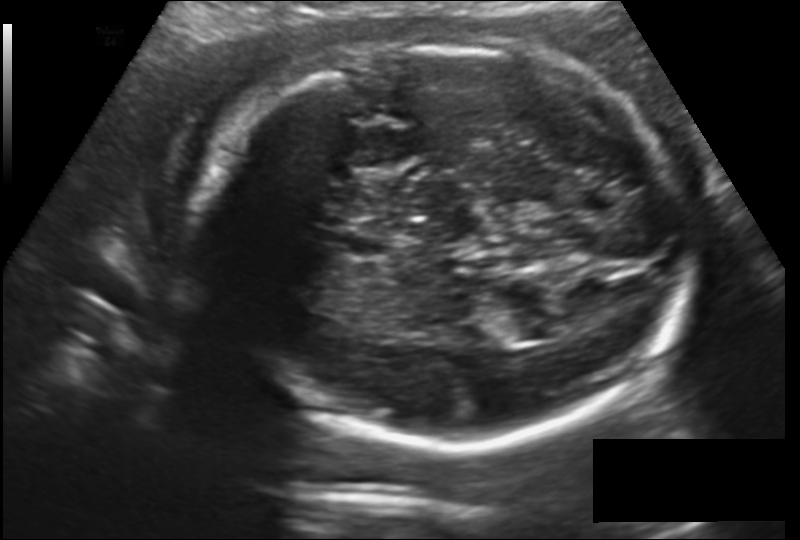
What is the fetal head circumference? Image width is 142.0 mm.

257.6 mm